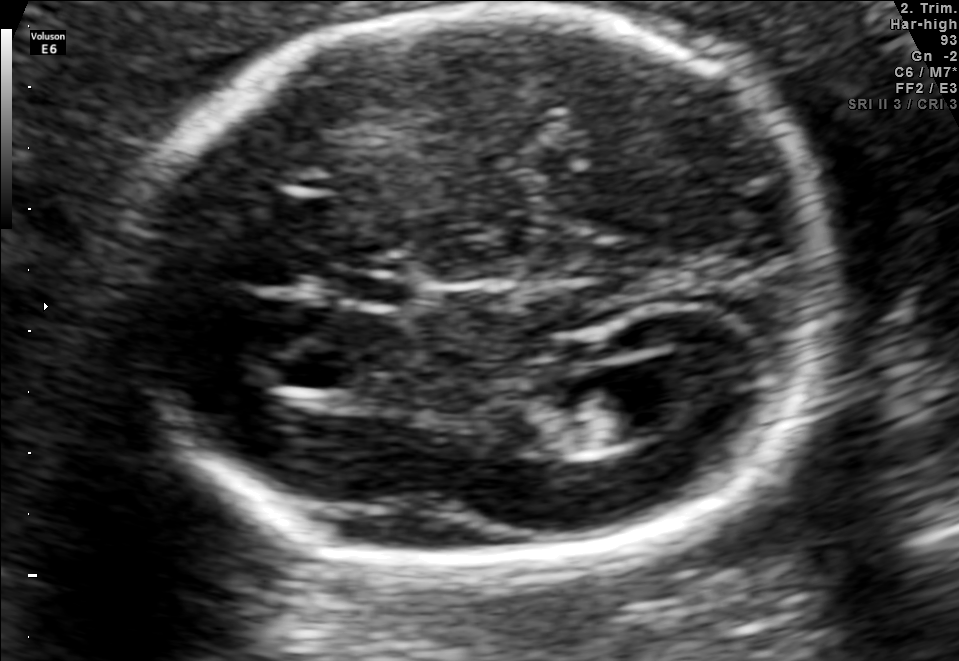
In this fetal brain, trans-ventricular plane, give bounding boxes for the head outline, cavum septum pellucidum (CSP), and lateral ventricle (LV), where visible.

Head: [112,4,851,579]
CSP: [333,269,420,316]
Lateral ventricle: [570,359,704,453]